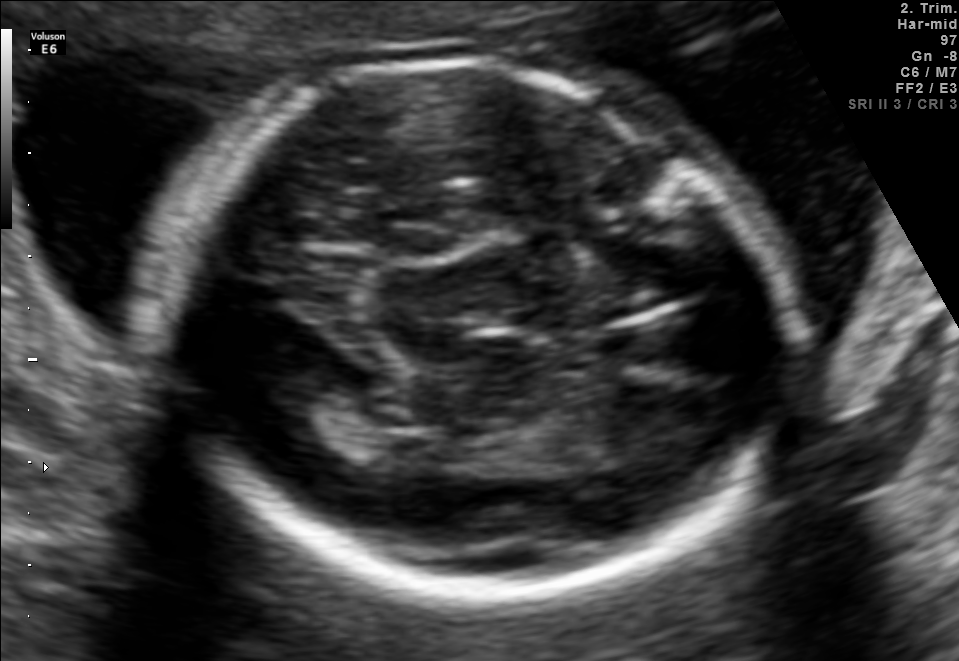
Fetal brain, trans-thalamic plane. Where is the fetal head?

Head bounding box: [158,64,795,599]